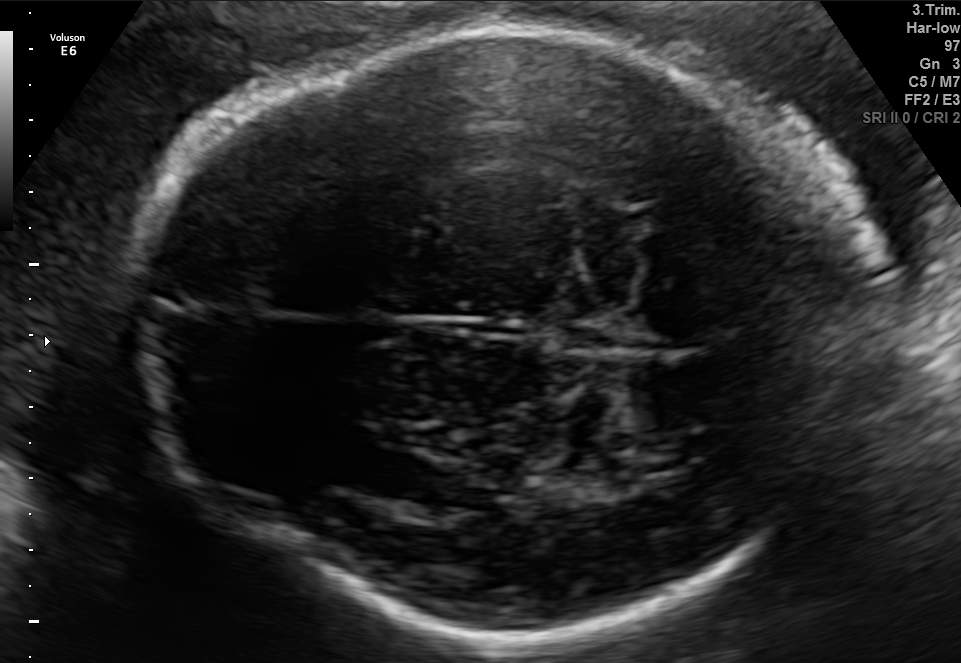
Fetal brain, trans-ventricular plane. Where is the fetal head?

Head bounding box: [136,32,883,641]